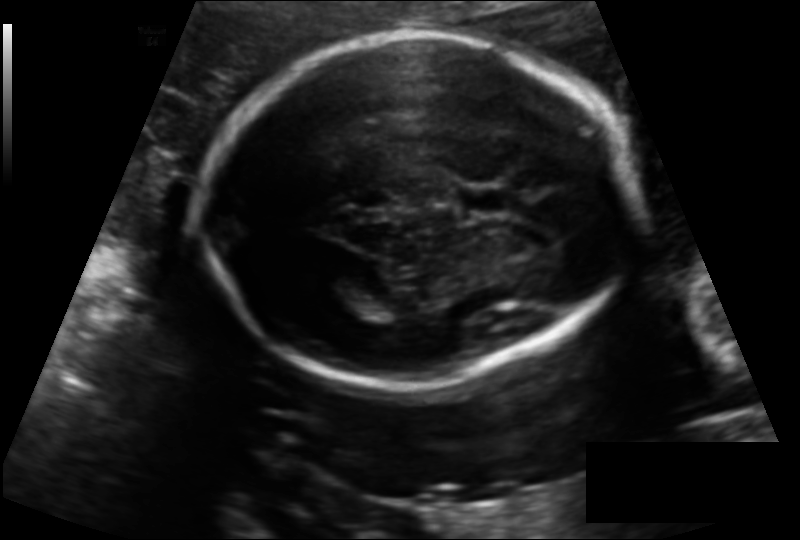
What is the fetal head circumference? Image width is 111.5 mm.

177.5 mm